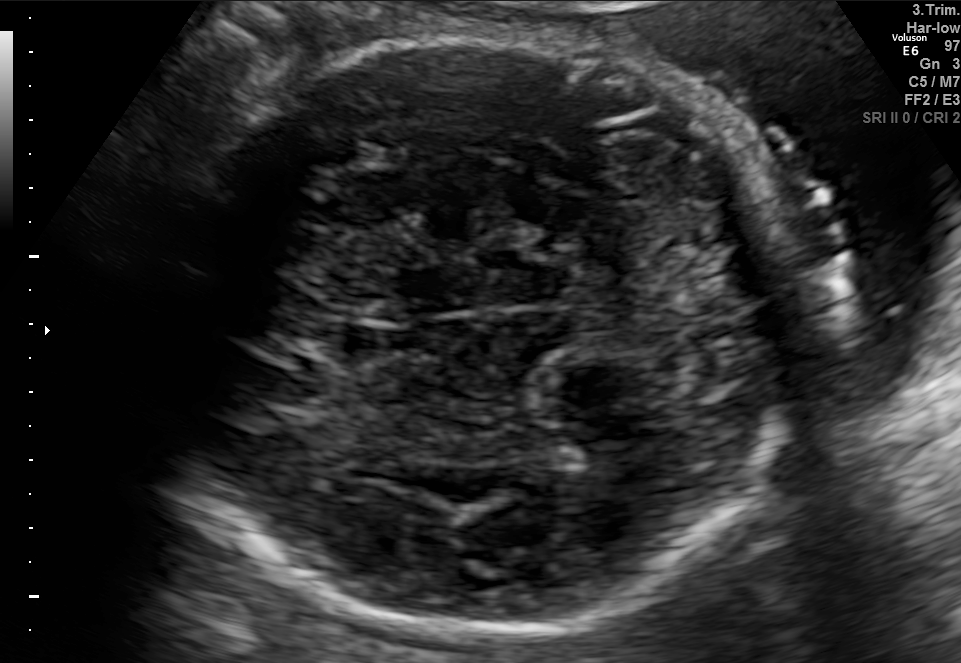
Fetal brain, trans-thalamic plane. Locate the fetal head.

Head: [164,29,795,626]